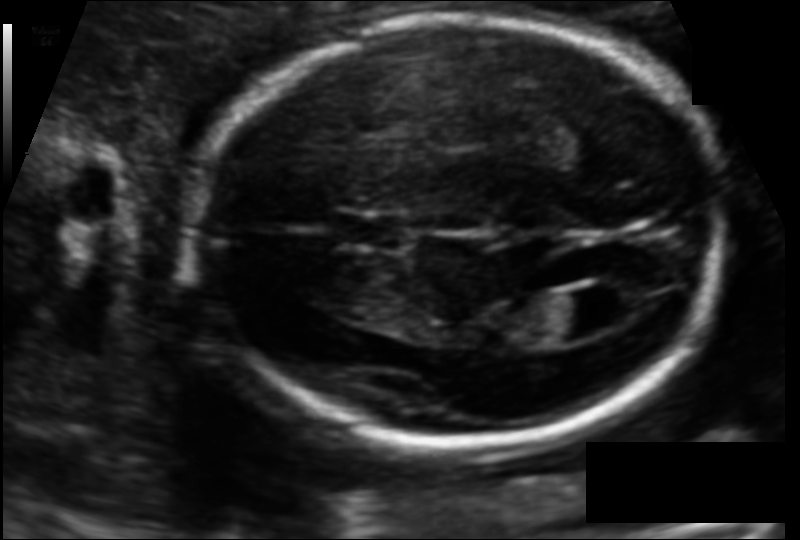
Estimate the fetal head circumference from this 2D ultrasound.

Head circumference: 174.2 mm (image width 90.0 mm).